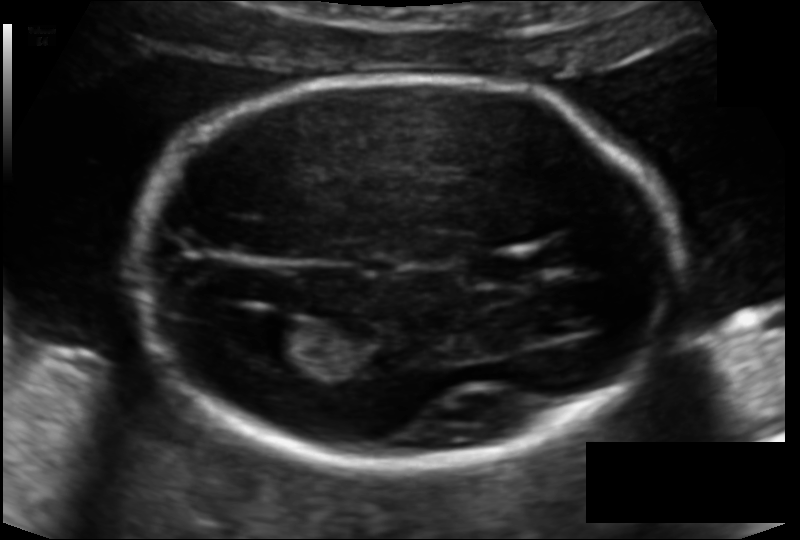
Fetal head ultrasound. Image width: 95.2 mm. Locate the lateral ventricle.

Lateral ventricle: [231,311,317,366]